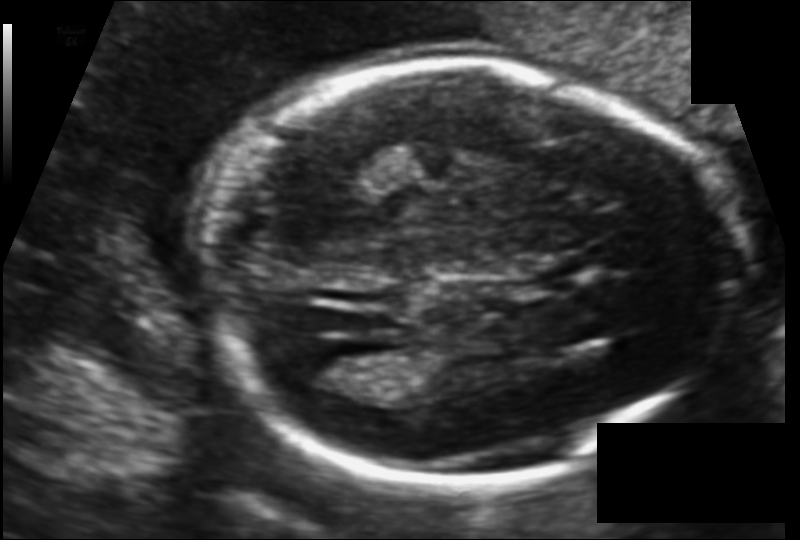
In this fetal head ultrasound, give the bounding box of the fetal head. Image width: 93.1 mm.

[198,60,736,485]